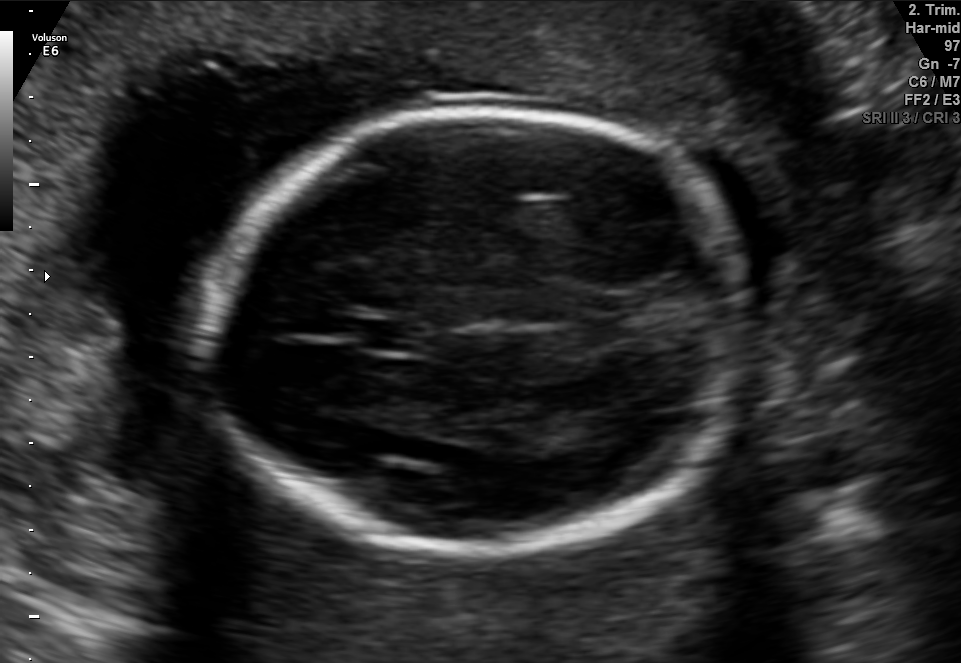
In this fetal brain, trans-thalamic plane, give the bounding box of the cavum septum pellucidum.

[358,317,425,352]